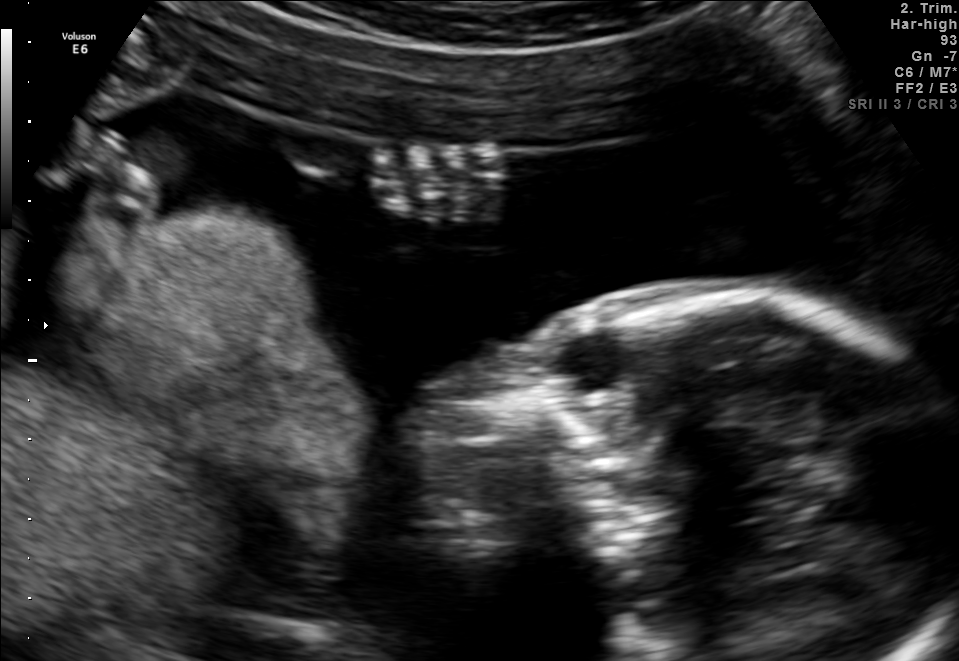
Classify this ultrasound image as one of these — fetal abdomen, fetal brain, fetal femur, fetal thorax, maternal cervix, or other. If it's fetal brain and one of the three standard brain planes (trans-thalamic, trans-cerebellum, trans-ventricular), name which.

Other